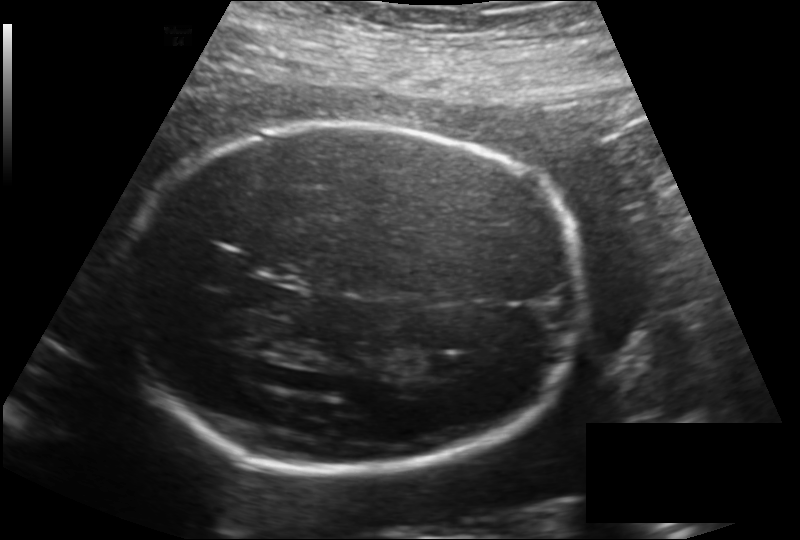
What is the fetal head circumference? Image width is 149.9 mm.

245.4 mm